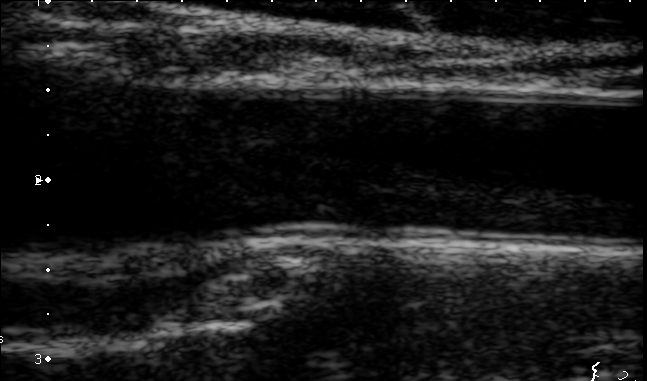
This is a 2D ultrasound frame. Does it show fetal abdomen, fetal brain, fetal femur, fetal thorax, maternal cervix, or other? If it's fetal brain and one of the three standard brain planes (trans-thalamic, trans-cerebellum, trans-ventricular), name which.

Other